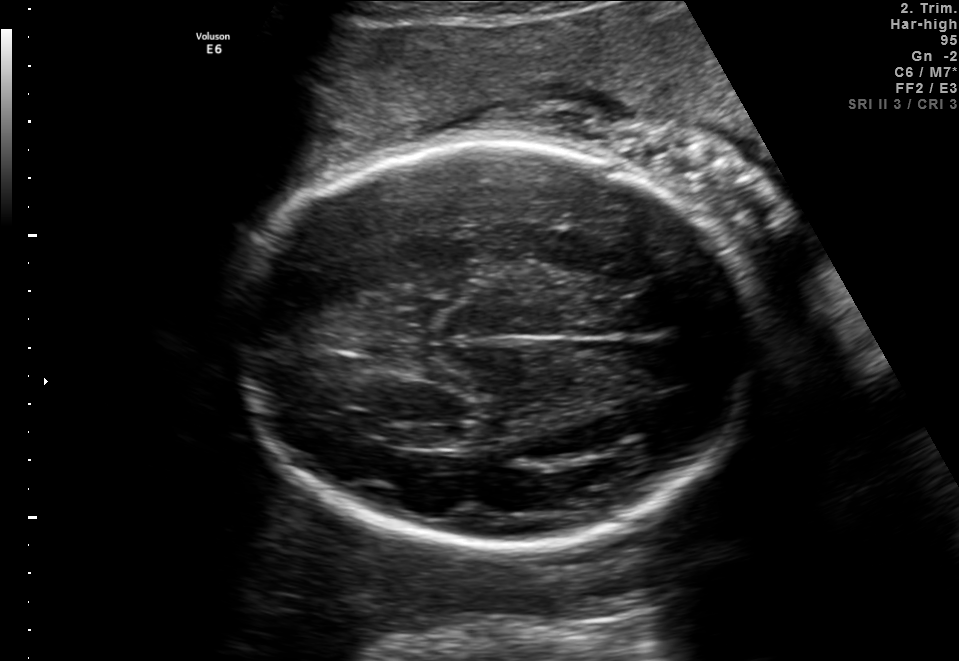
Which standard ultrasound plane is shown: fetal abdomen, fetal brain, fetal femur, fetal thorax, maternal cervix, or other? If it's fetal brain and one of the three standard brain planes (trans-thalamic, trans-cerebellum, trans-ventricular), name which.

Fetal brain (trans-thalamic plane)